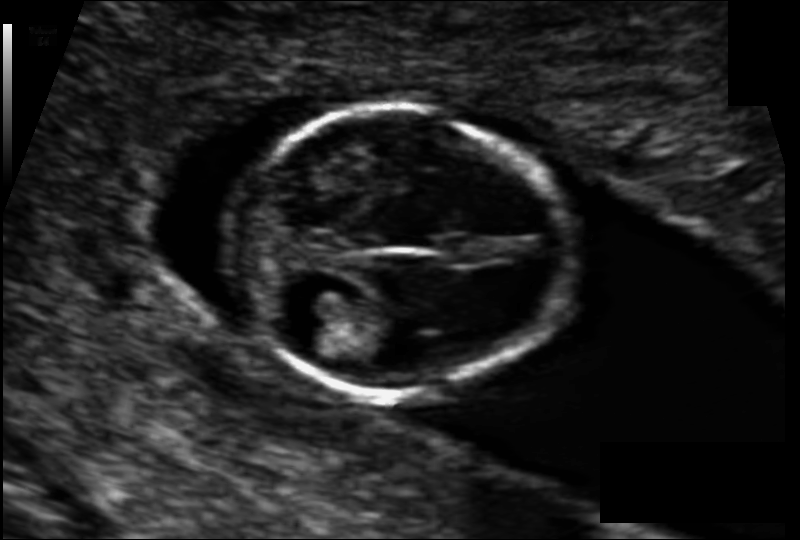
Fetal head ultrasound. Image width: 63.0 mm. Give [x1,y1,x2,y2] bounding boxes for each visible structure among: fetal head, CSP, LV.

Head: [229,109,566,399]